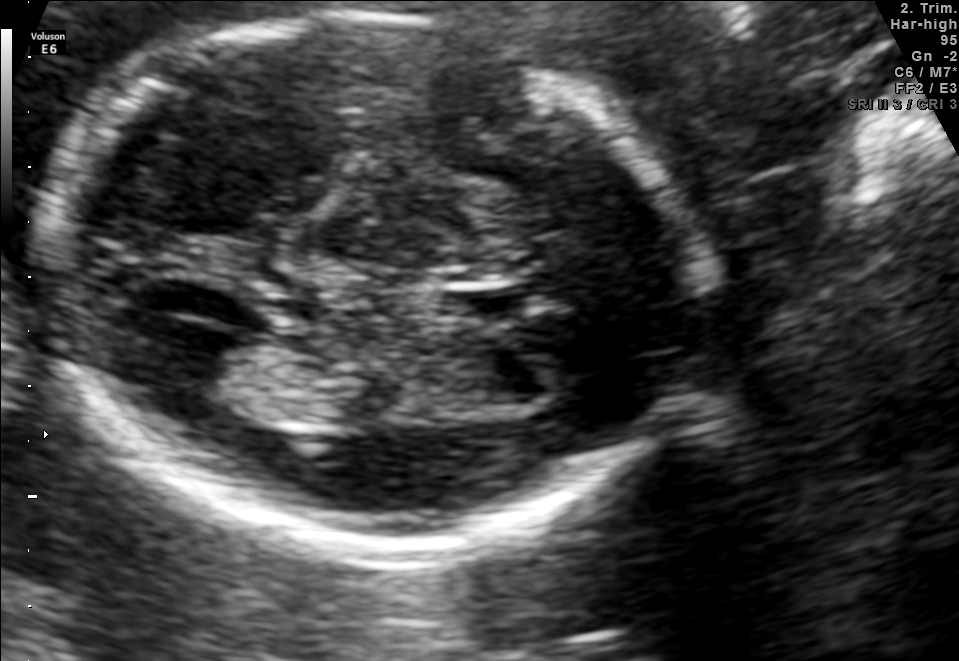
In this fetal brain, trans-thalamic plane, give the bounding box of the lateral ventricle.

[150,320,276,418]